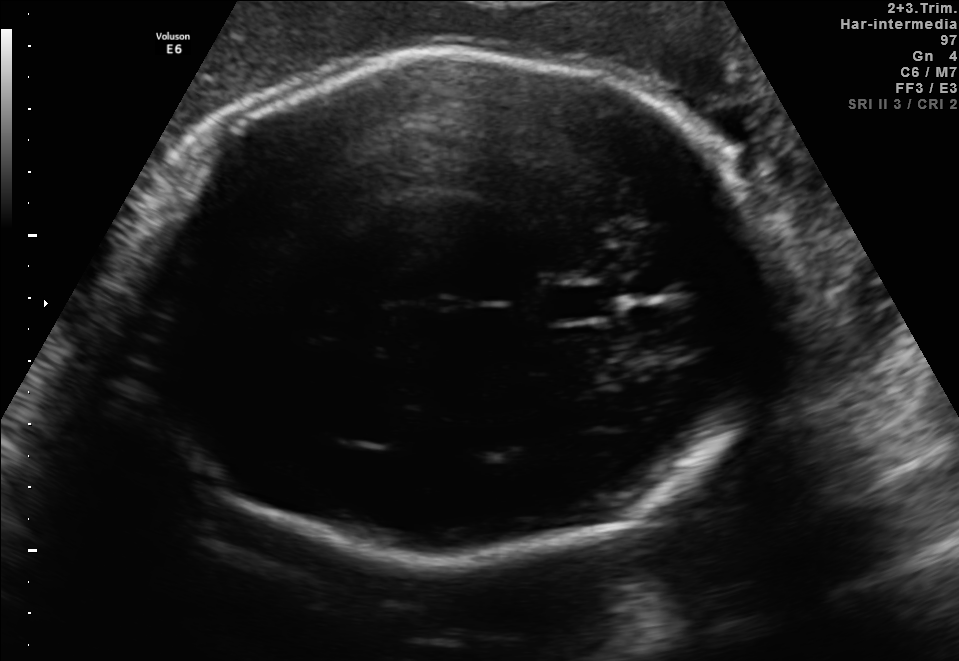
In this fetal brain, trans-thalamic plane, give bounding boxes for the head outline, cavum septum pellucidum (CSP), and lateral ventricle (LV), where visible.

Head: [122,52,773,555]
CSP: [544,281,613,323]